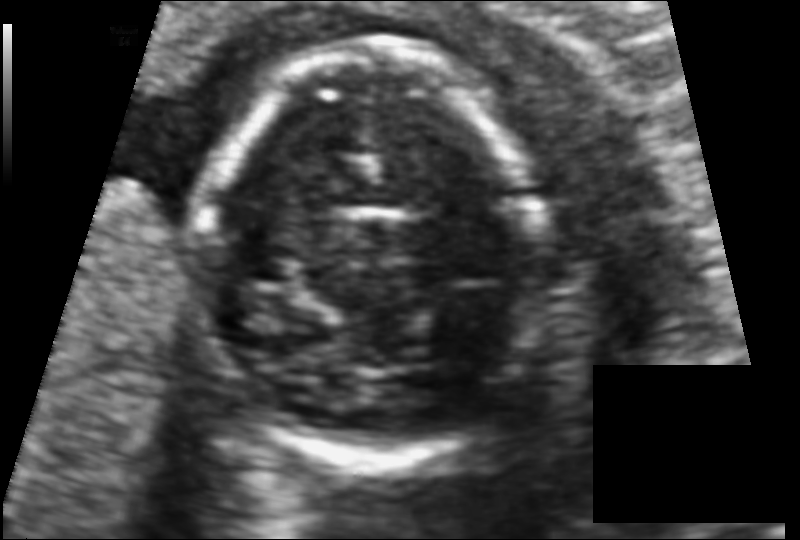
What is the fetal head circumference? Image width is 74.5 mm.

112.7 mm